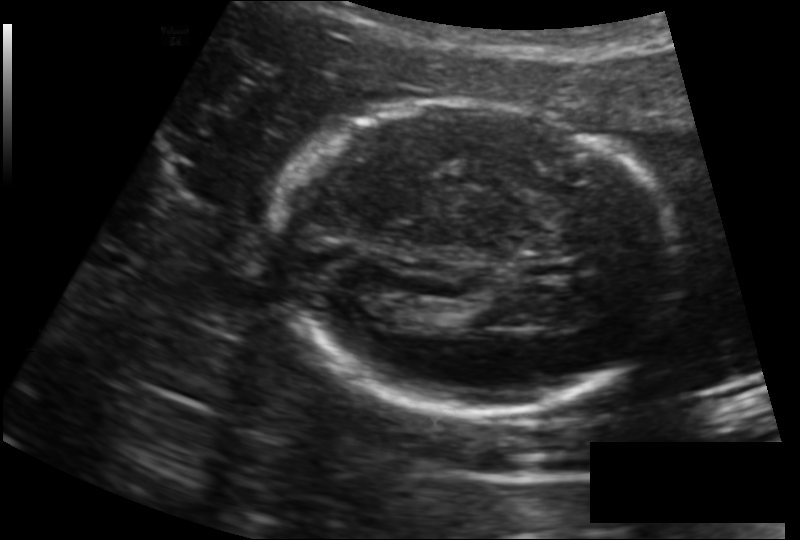
Fetal head ultrasound. Image width: 125.2 mm. Where is the fetal head?

Head bounding box: [275,105,673,413]